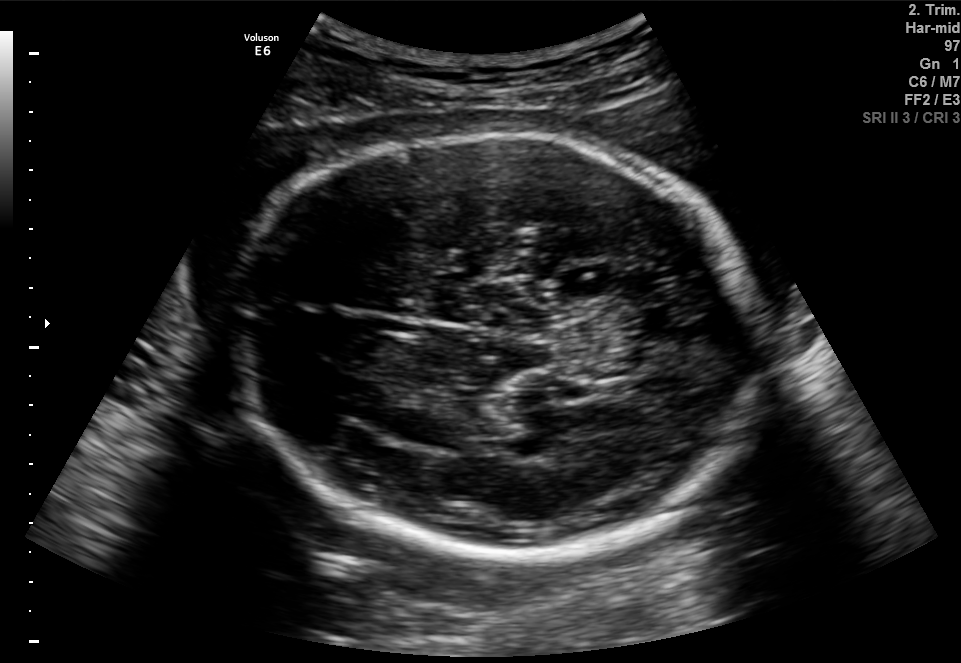
Fetal brain, trans-thalamic plane. Locate the fetal head and, if visible, the cavum septum pellucidum (CSP) and lateral ventricle (LV). Give bounding boxes as [x1,y1,x2,y2].

Head: [229,132,756,557]